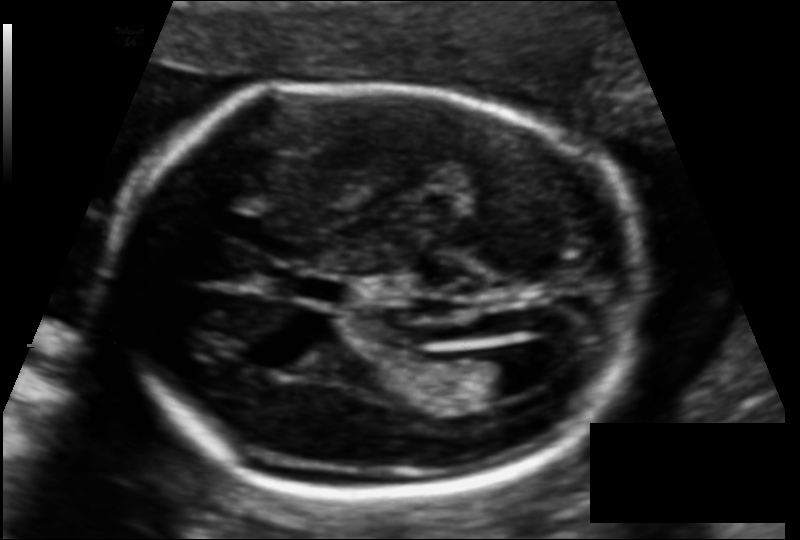
Estimate the fetal head circumference from this 2D ultrasound.

Head circumference: 177.0 mm (image width 92.4 mm).